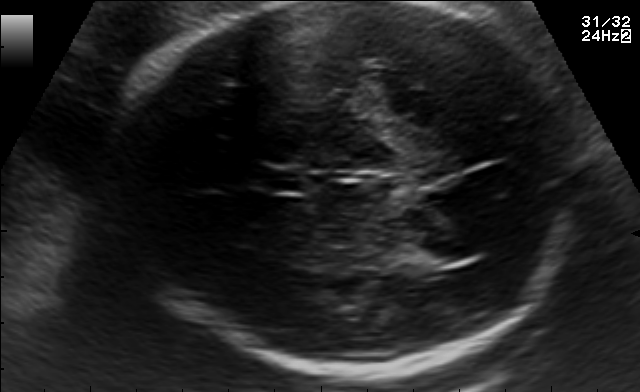
Classify this ultrasound image as one of these — fetal abdomen, fetal brain, fetal femur, fetal thorax, maternal cervix, or other. If it's fetal brain and one of the three standard brain planes (trans-thalamic, trans-cerebellum, trans-ventricular), name which.

Fetal brain (trans-thalamic plane)